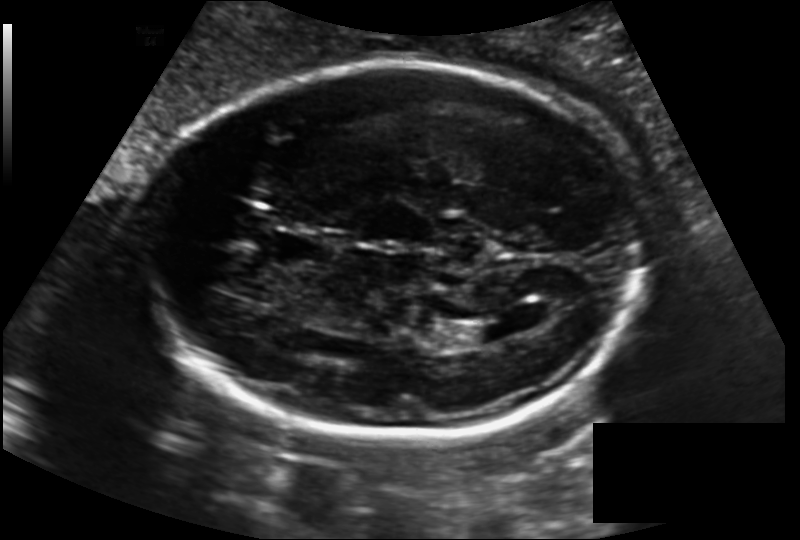
Fetal head ultrasound. Image width: 130.6 mm. Where is the cavum septum pellucidum?

CSP bounding box: [271,226,335,270]